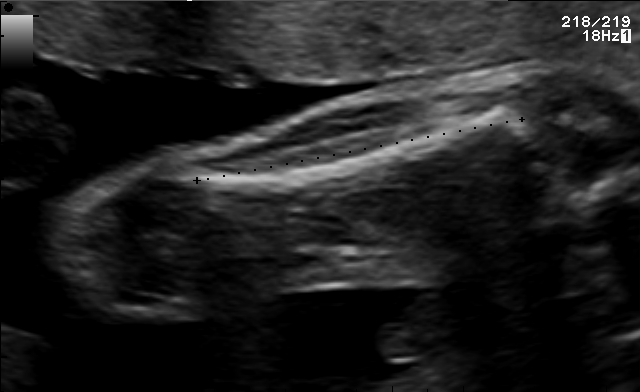
Classify this ultrasound image as one of these — fetal abdomen, fetal brain, fetal femur, fetal thorax, maternal cervix, or other. If it's fetal brain and one of the three standard brain planes (trans-thalamic, trans-cerebellum, trans-ventricular), name which.

Other